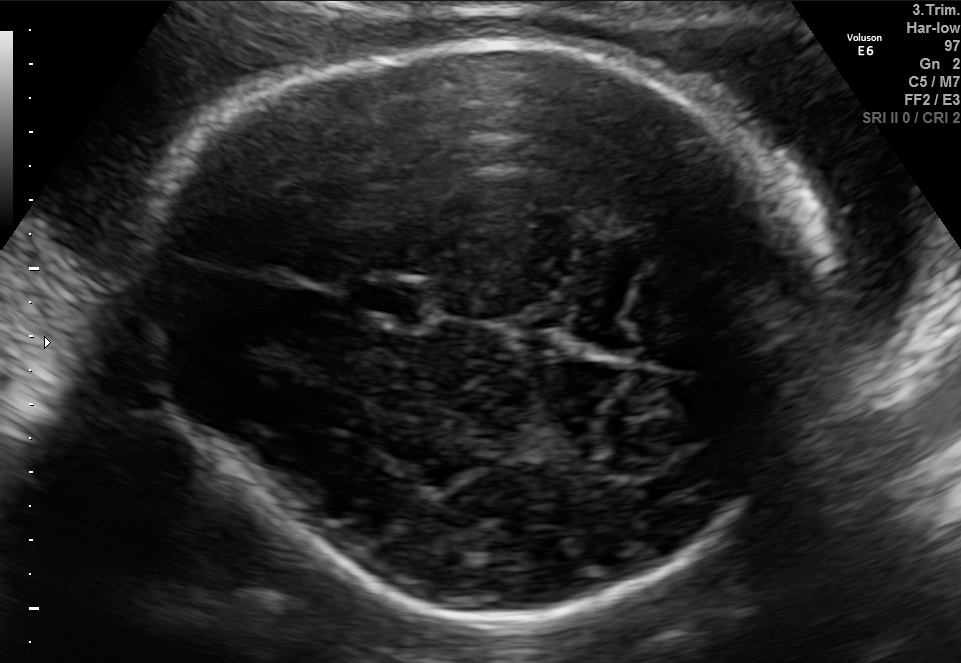
Fetal brain, trans-thalamic plane. Give [x1,y1,x2,y2] bounding boxes for each visible structure among: fetal head, CSP, LV.

Head: [134,33,827,628]
CSP: [354,277,427,328]